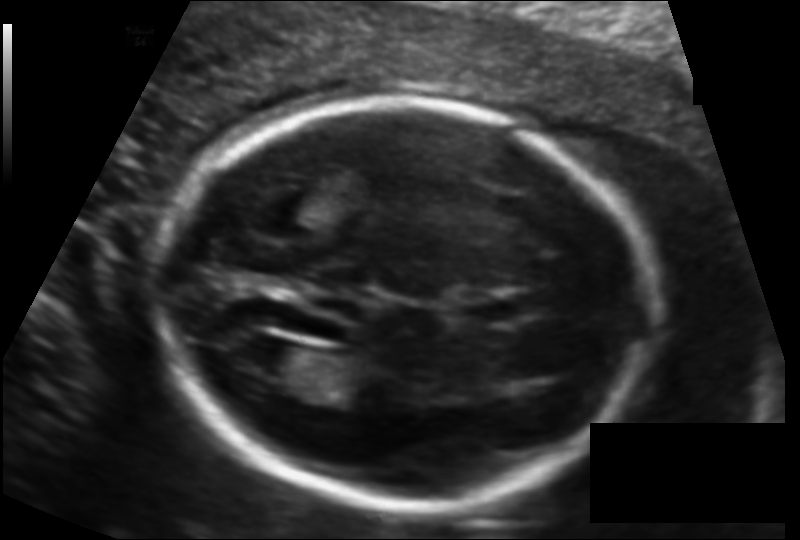
In this fetal head ultrasound, give bounding boxes for the head outline, cavum septum pellucidum (CSP), and lateral ventricle (LV), where visible. Image width: 98.9 mm.

Head: [158,98,649,507]
CSP: [463,290,523,328]
Lateral ventricle: [233,334,308,385]